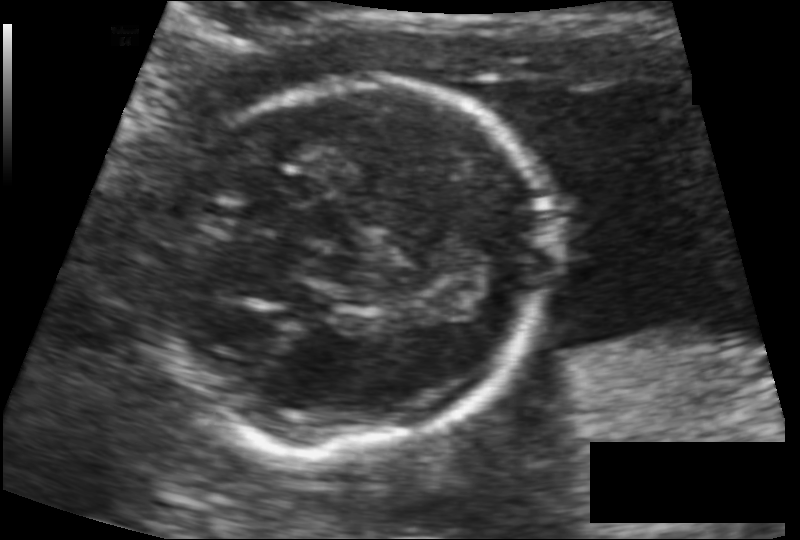
Fetal head ultrasound. Image width: 79.7 mm. Locate the fetal head.

Head: [162,80,553,449]